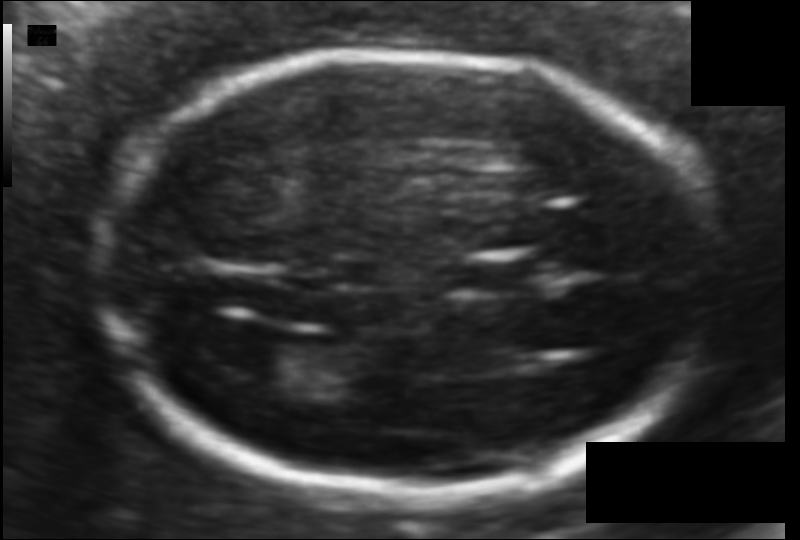
Estimate the fetal head circumference from this 2D ultrasound.

Head circumference: 165.0 mm (image width 75.4 mm).